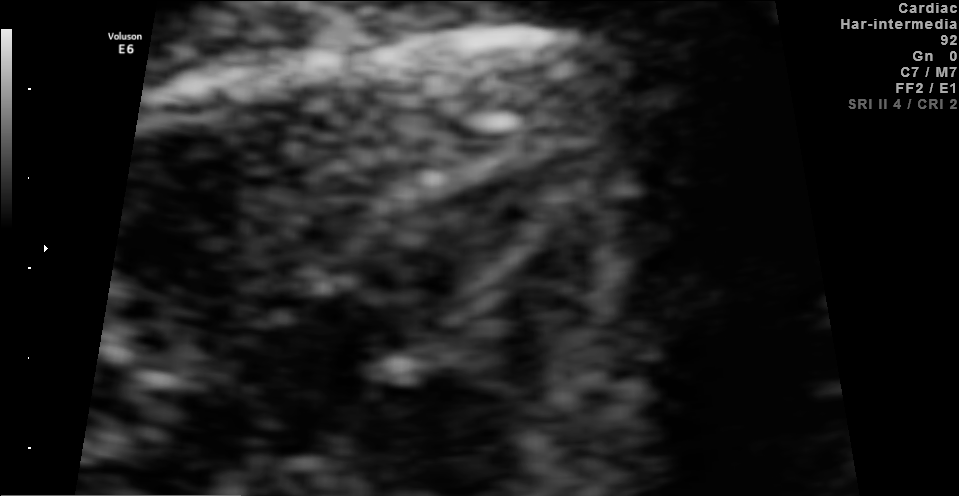
Which standard ultrasound plane is shown: fetal abdomen, fetal brain, fetal femur, fetal thorax, maternal cervix, or other? If it's fetal brain and one of the three standard brain planes (trans-thalamic, trans-cerebellum, trans-ventricular), name which.

Fetal thorax